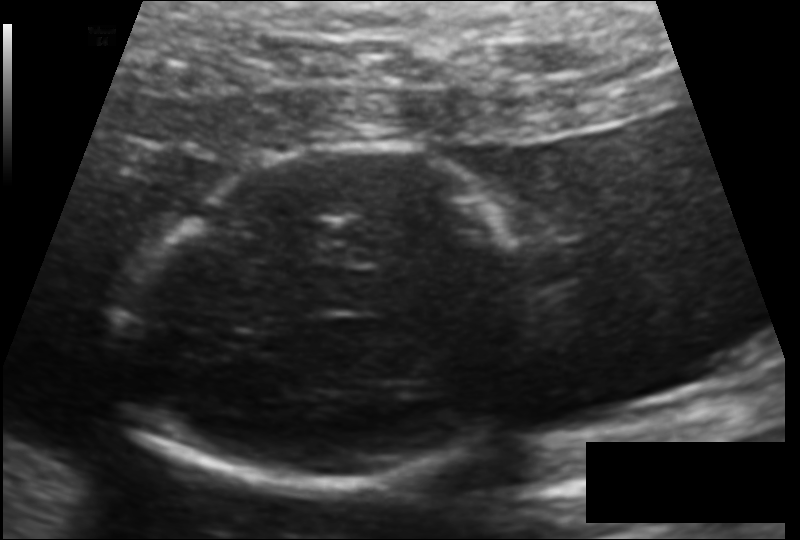
What is the fetal head circumference? Image width is 99.4 mm.

155.6 mm